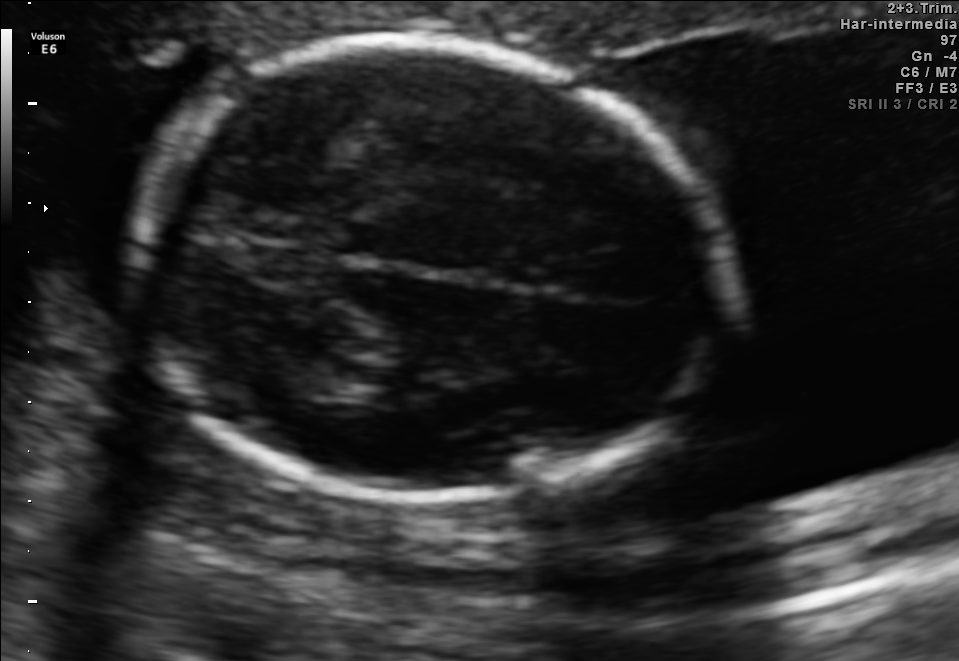
Fetal brain, trans-thalamic plane. Locate the fetal head.

Head: [137,41,716,498]